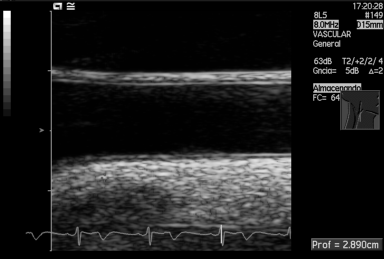
Which standard ultrasound plane is shown: fetal abdomen, fetal brain, fetal femur, fetal thorax, maternal cervix, or other? If it's fetal brain and one of the three standard brain planes (trans-thalamic, trans-cerebellum, trans-ventricular), name which.

Other